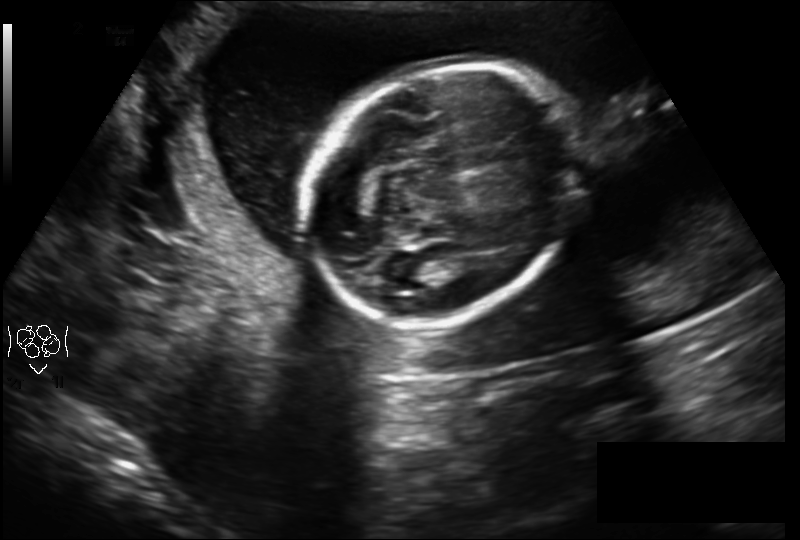
What is the fetal head circumference? Image width is 167.6 mm.

180.4 mm